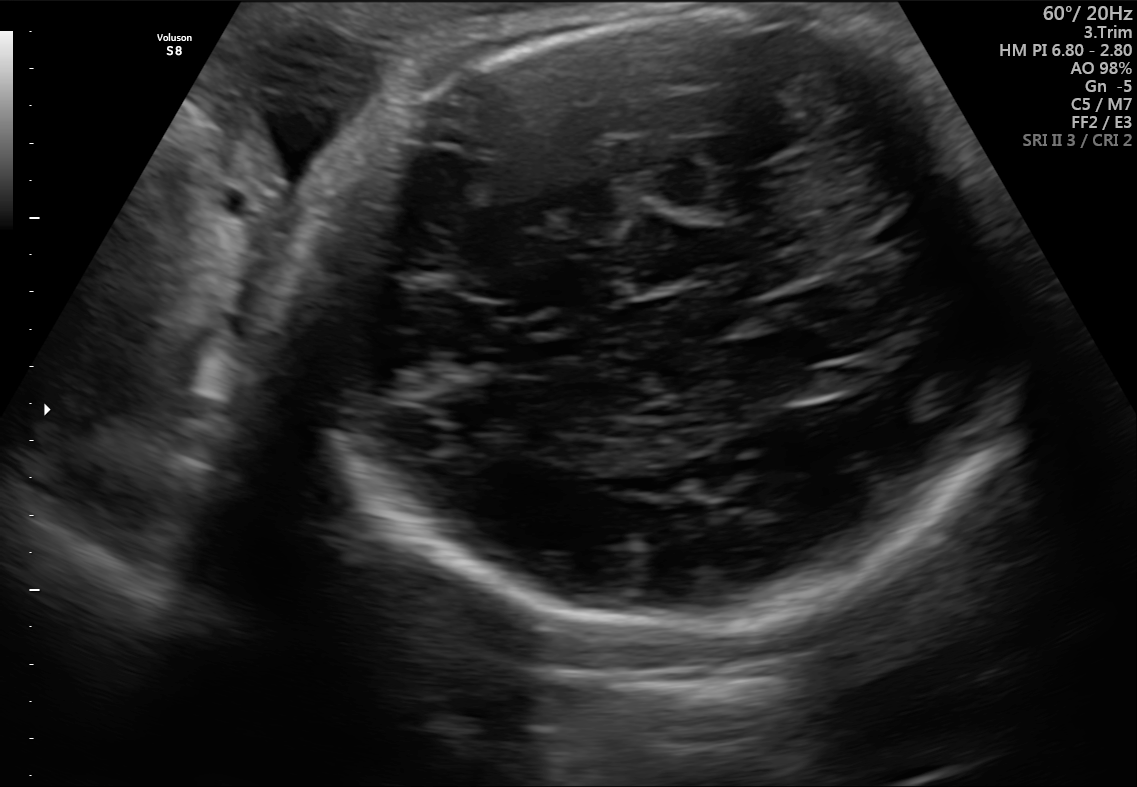
Fetal brain, trans-cerebellum plane. Locate the fetal head.

Head: [314,8,1020,631]